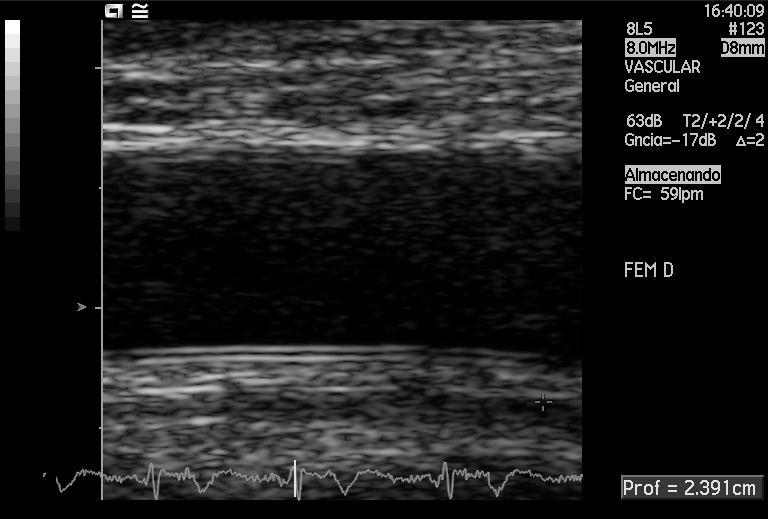
Classify this ultrasound image as one of these — fetal abdomen, fetal brain, fetal femur, fetal thorax, maternal cervix, or other. If it's fetal brain and one of the three standard brain planes (trans-thalamic, trans-cerebellum, trans-ventricular), name which.

Other